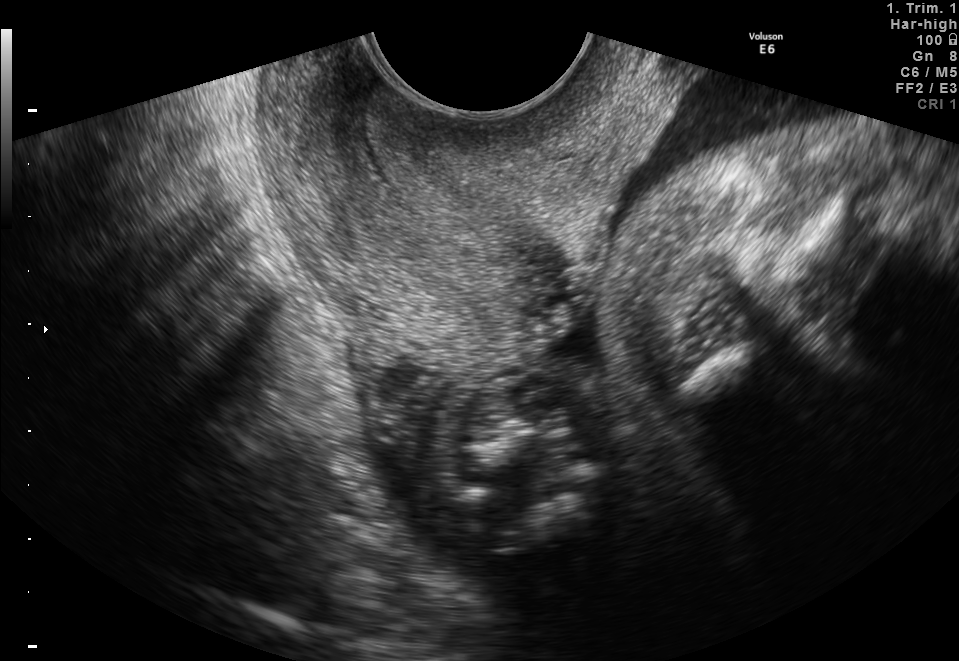
This is a 2D ultrasound frame. Does it show fetal abdomen, fetal brain, fetal femur, fetal thorax, maternal cervix, or other? If it's fetal brain and one of the three standard brain planes (trans-thalamic, trans-cerebellum, trans-ventricular), name which.

Maternal cervix